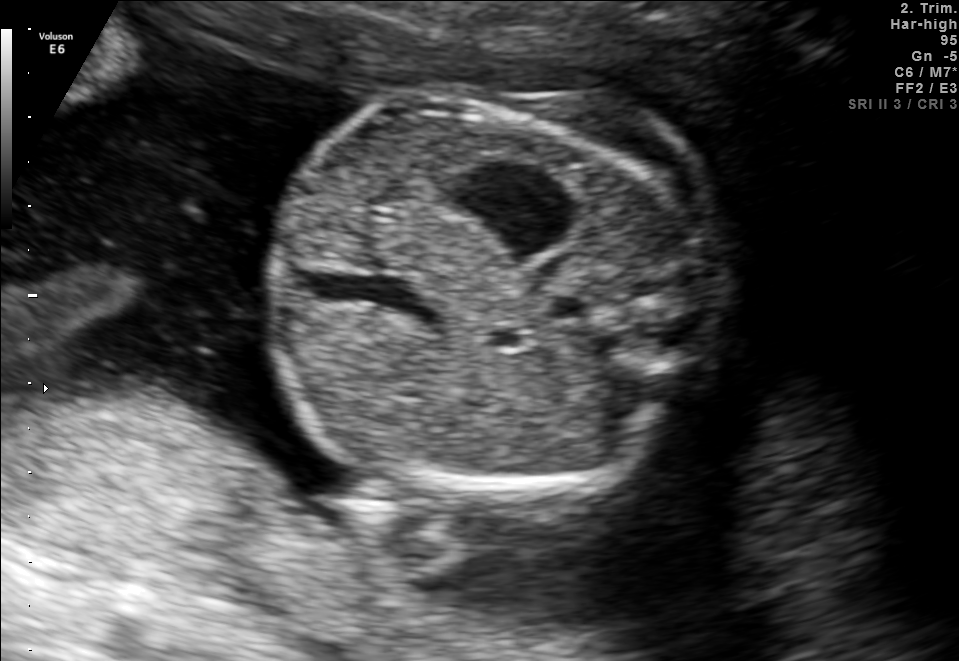
This is a 2D ultrasound frame. Does it show fetal abdomen, fetal brain, fetal femur, fetal thorax, maternal cervix, or other? If it's fetal brain and one of the three standard brain planes (trans-thalamic, trans-cerebellum, trans-ventricular), name which.

Fetal abdomen